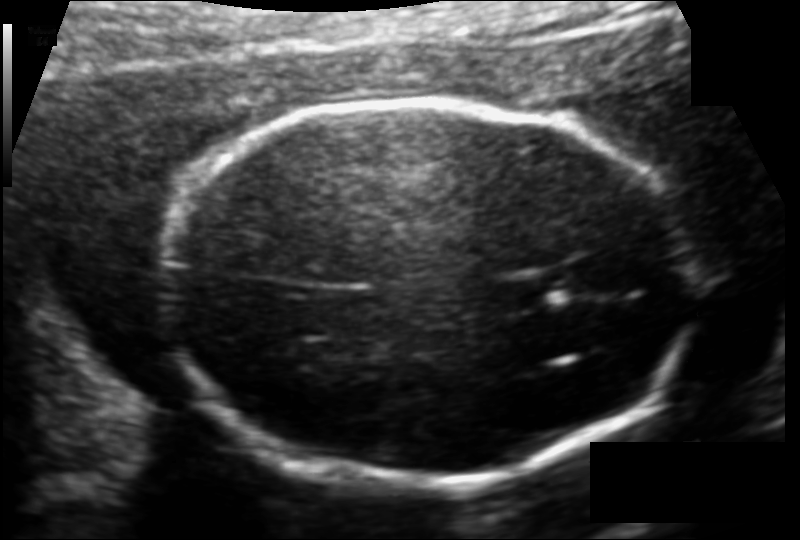
What is the fetal head circumference? Image width is 95.0 mm.

176.5 mm